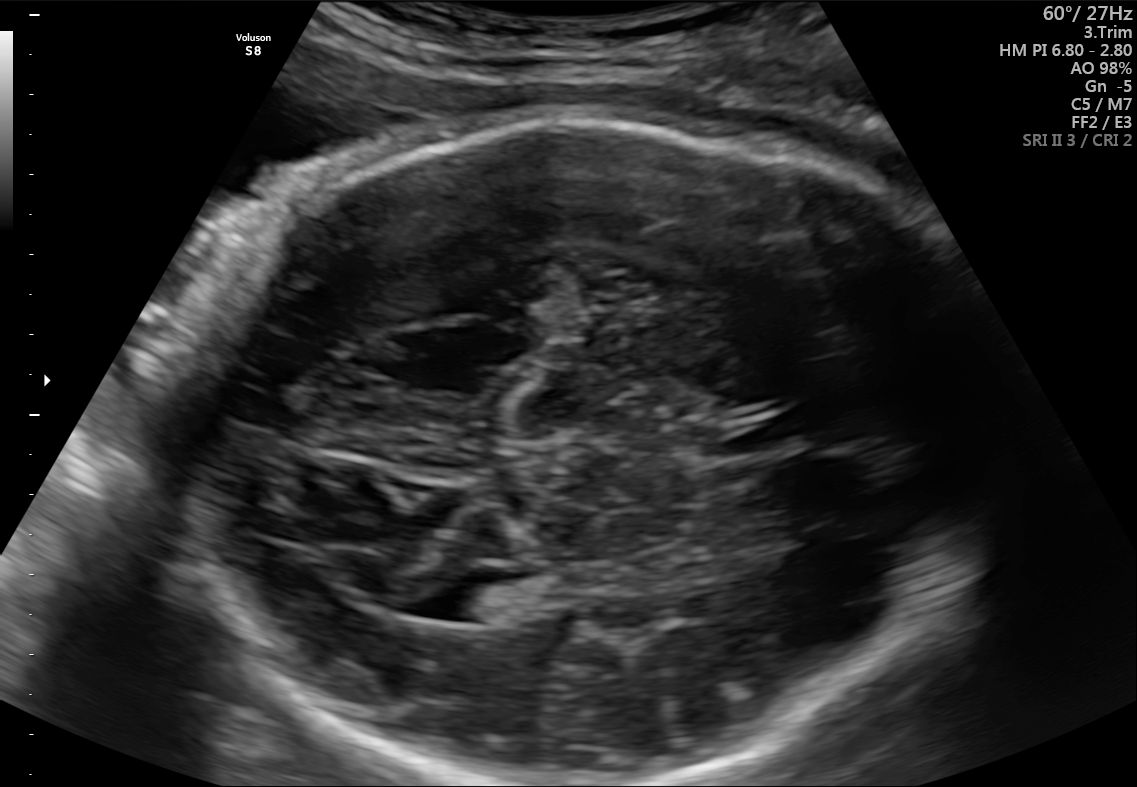
In this fetal brain, trans-thalamic plane, give the bounding box of the cavum septum pellucidum.

[710,410,801,461]